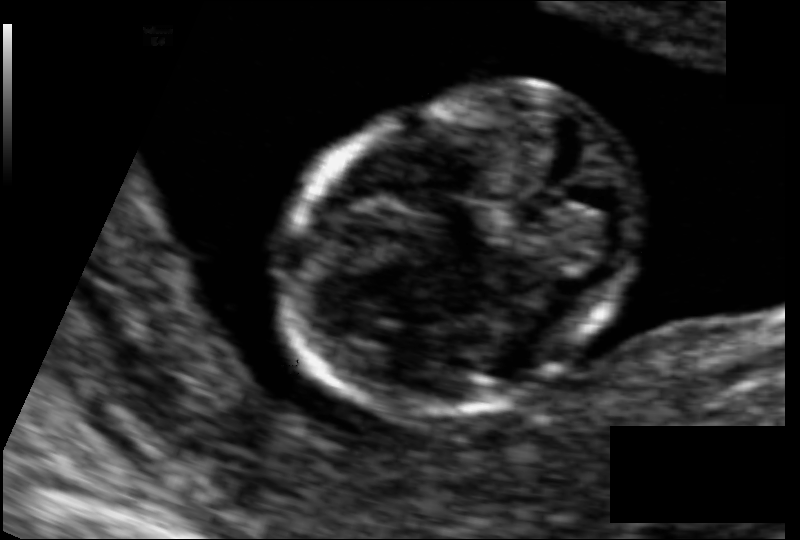
What is the fetal head circumference? Image width is 52.4 mm.

72.8 mm